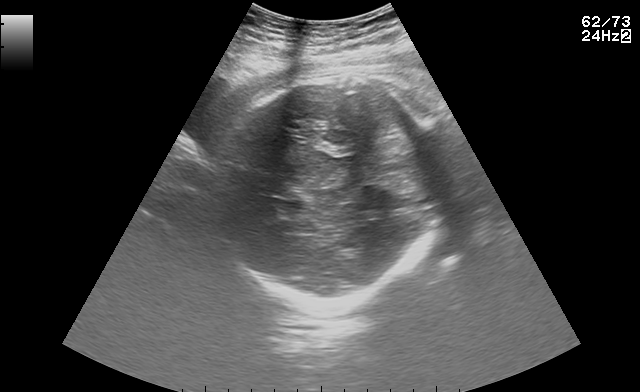
Fetal brain, trans-thalamic plane. Give [x1,y1,x2,y2] bounding boxes for each visible structure among: fetal head, CSP, LV.

Head: [213,72,442,304]